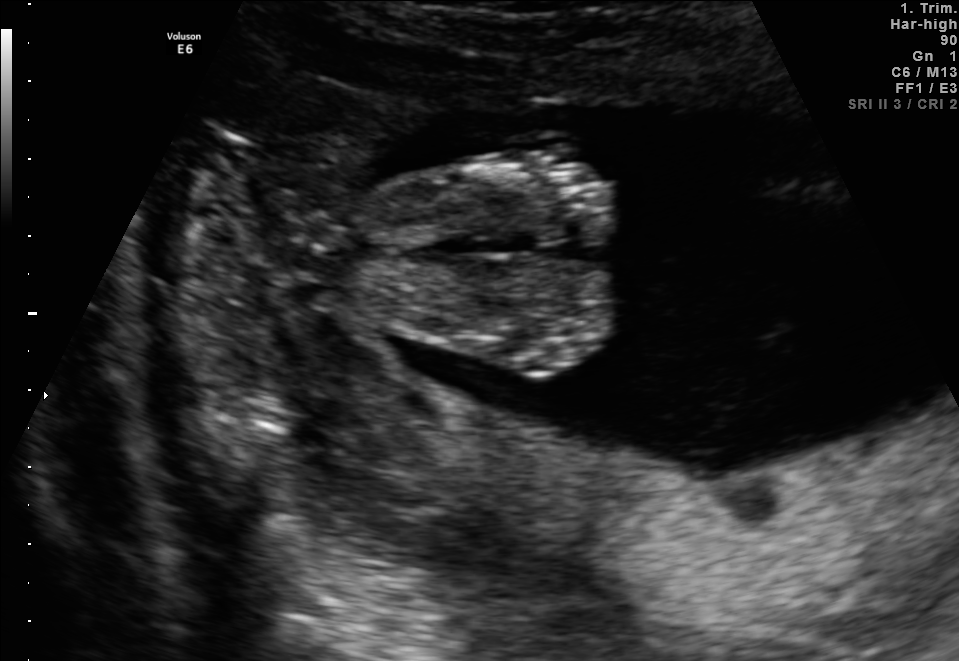
Classify this ultrasound image as one of these — fetal abdomen, fetal brain, fetal femur, fetal thorax, maternal cervix, or other. If it's fetal brain and one of the three standard brain planes (trans-thalamic, trans-cerebellum, trans-ventricular), name which.

Other